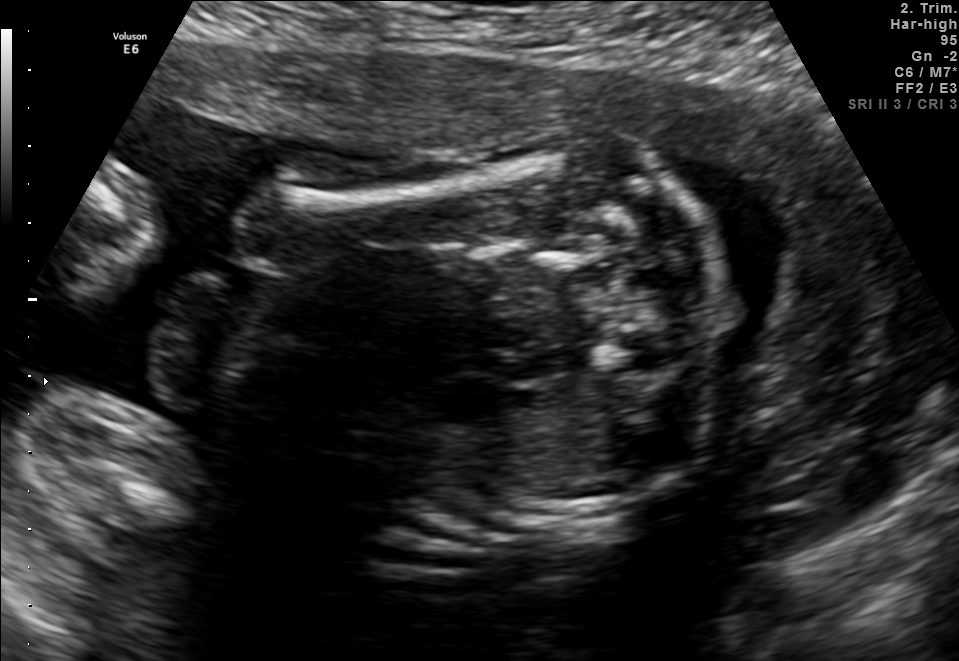
This is a 2D ultrasound frame. Does it show fetal abdomen, fetal brain, fetal femur, fetal thorax, maternal cervix, or other? If it's fetal brain and one of the three standard brain planes (trans-thalamic, trans-cerebellum, trans-ventricular), name which.

Other